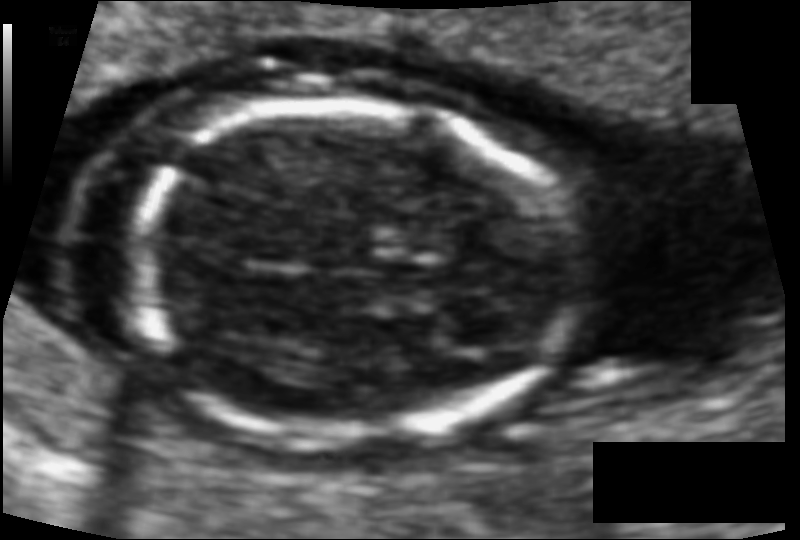
In this fetal head ultrasound, give bounding boxes for the head outline, cavum septum pellucidum (CSP), and lateral ventricle (LV), where visible. Image width: 65.1 mm.

Head: [132,101,570,437]